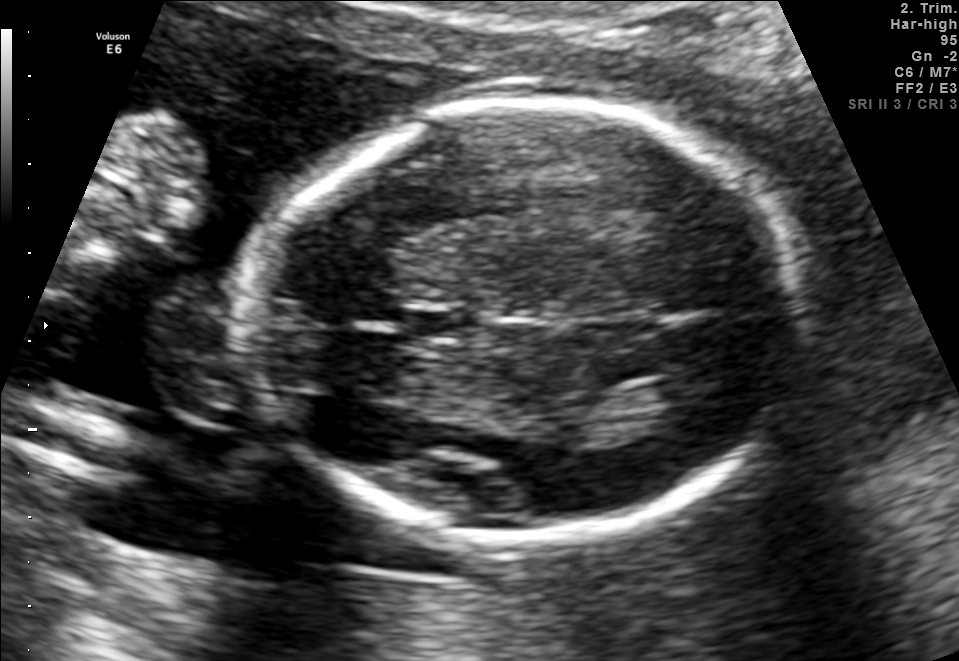
This is a 2D ultrasound frame. Does it show fetal abdomen, fetal brain, fetal femur, fetal thorax, maternal cervix, or other? If it's fetal brain and one of the three standard brain planes (trans-thalamic, trans-cerebellum, trans-ventricular), name which.

Fetal brain (trans-thalamic plane)